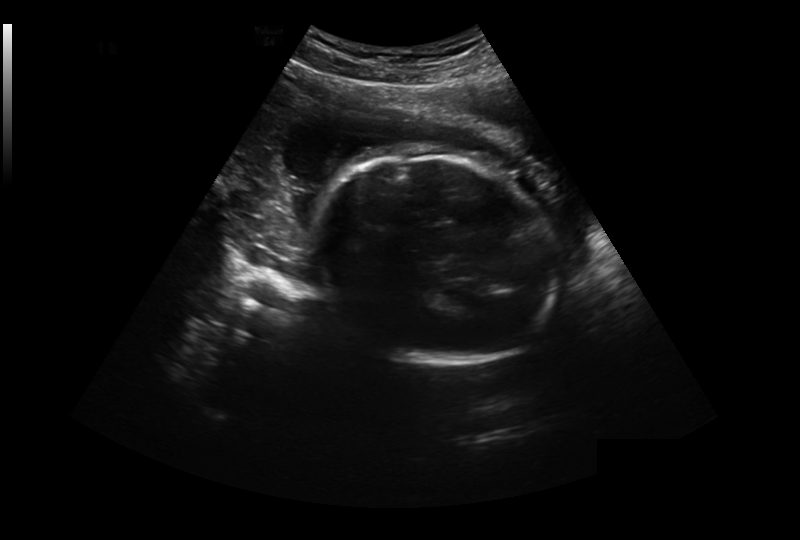
What is the fetal head circumference? Image width is 261.2 mm.

241.7 mm